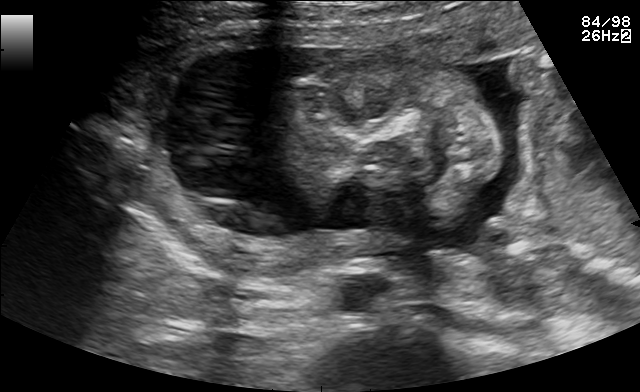
Which standard ultrasound plane is shown: fetal abdomen, fetal brain, fetal femur, fetal thorax, maternal cervix, or other? If it's fetal brain and one of the three standard brain planes (trans-thalamic, trans-cerebellum, trans-ventricular), name which.

Other